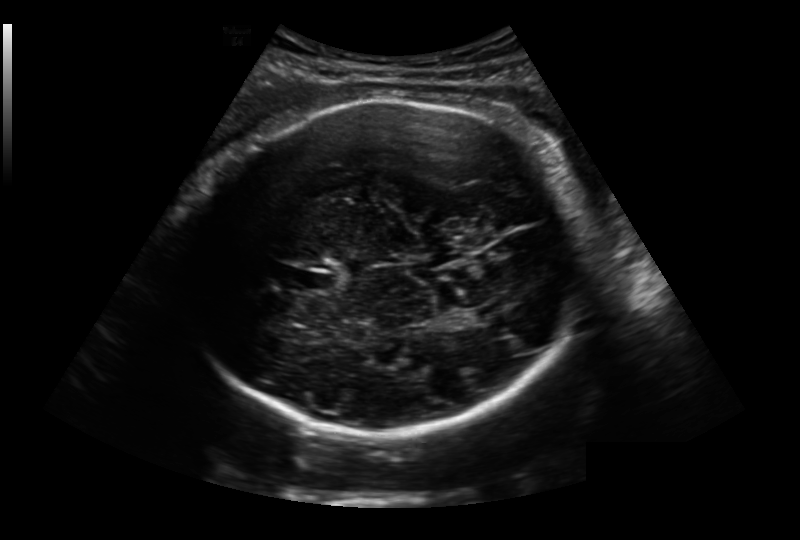
From this fetal ultrasound, estimate the head circumference (image width 188.7 mm).

Head circumference: 278.9 mm.